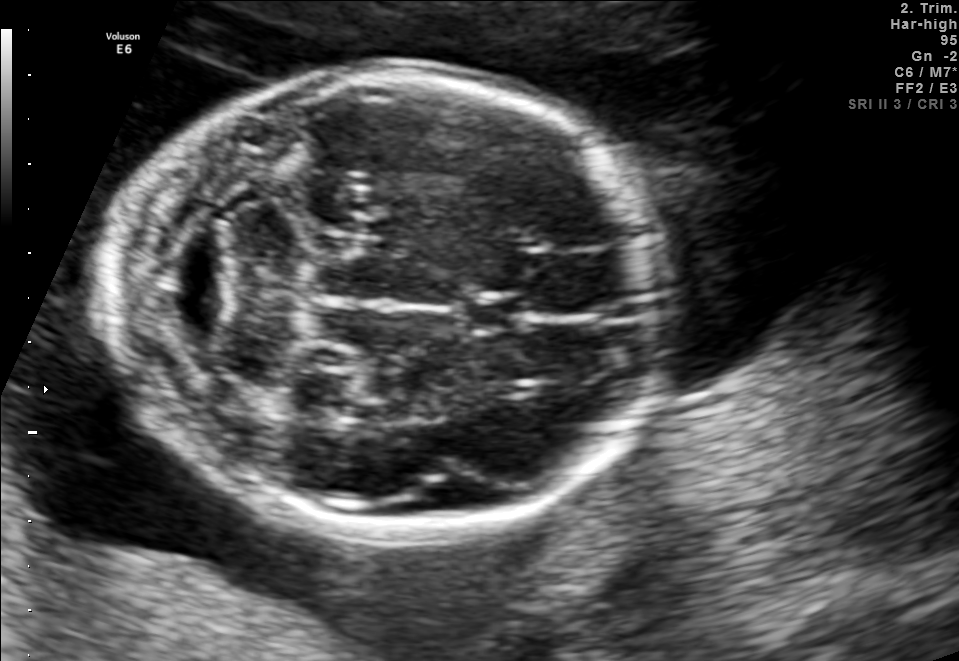
Which standard ultrasound plane is shown: fetal abdomen, fetal brain, fetal femur, fetal thorax, maternal cervix, or other? If it's fetal brain and one of the three standard brain planes (trans-thalamic, trans-cerebellum, trans-ventricular), name which.

Fetal brain (trans-cerebellum plane)